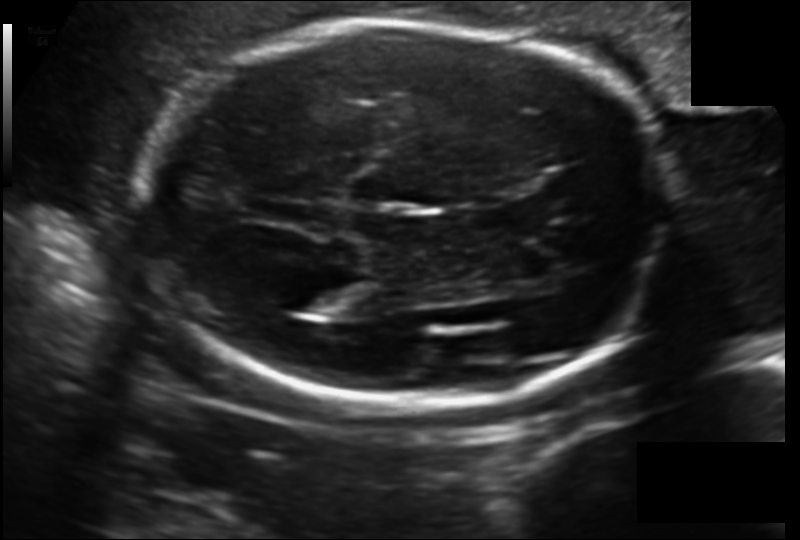
Estimate the fetal head circumference from this 2D ultrasound. Image width: 121.4 mm.

Head circumference: 223.5 mm.